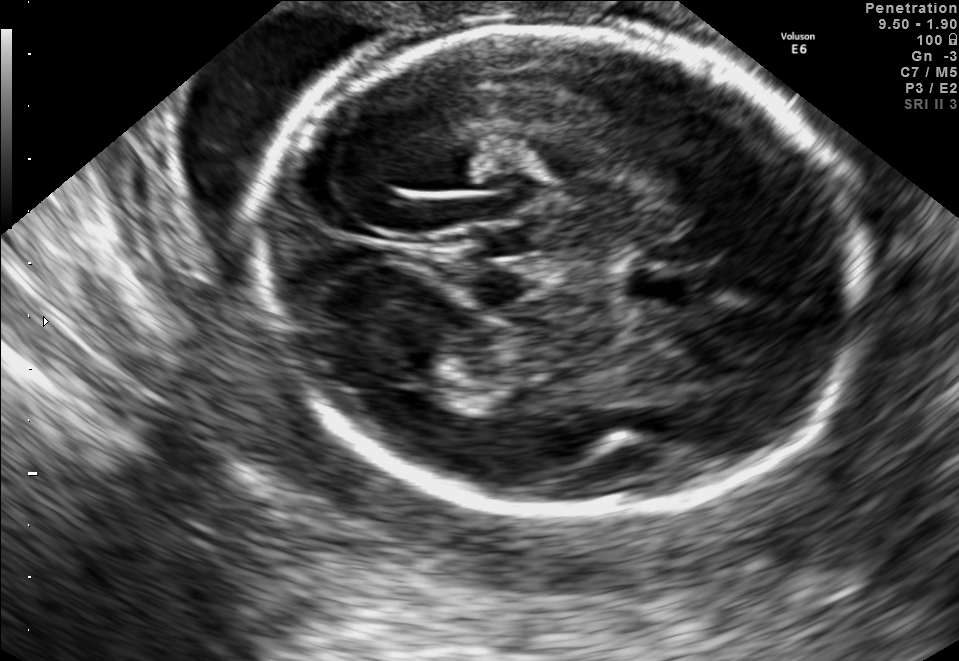
Fetal brain, trans-thalamic plane. Where is the cavum septum pellucidum?

CSP bounding box: [627,267,691,306]